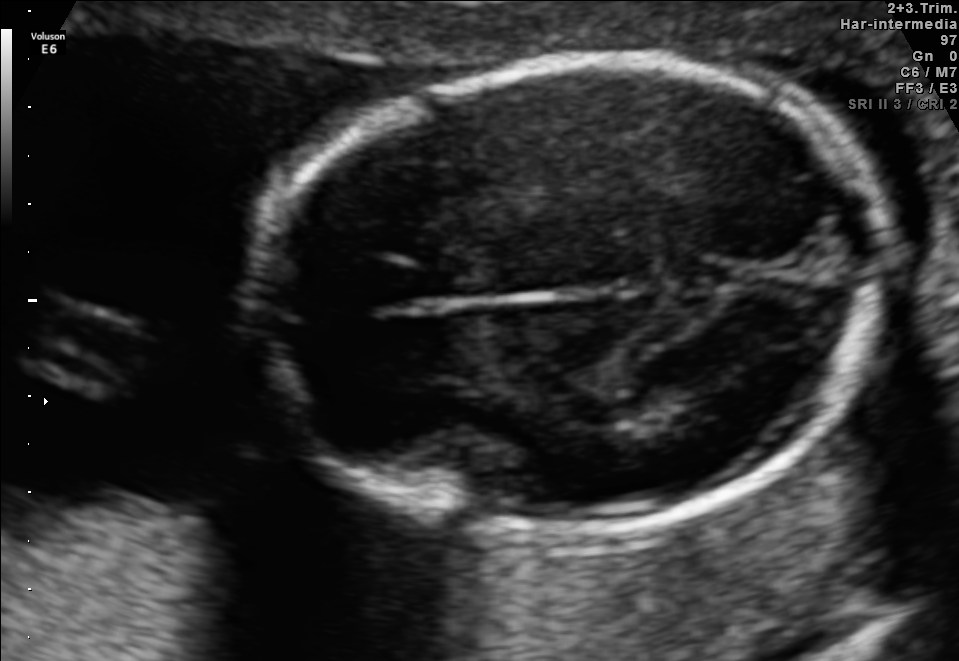
In this fetal brain, trans-thalamic plane, give the bounding box of the fetal head.

[256,57,893,536]